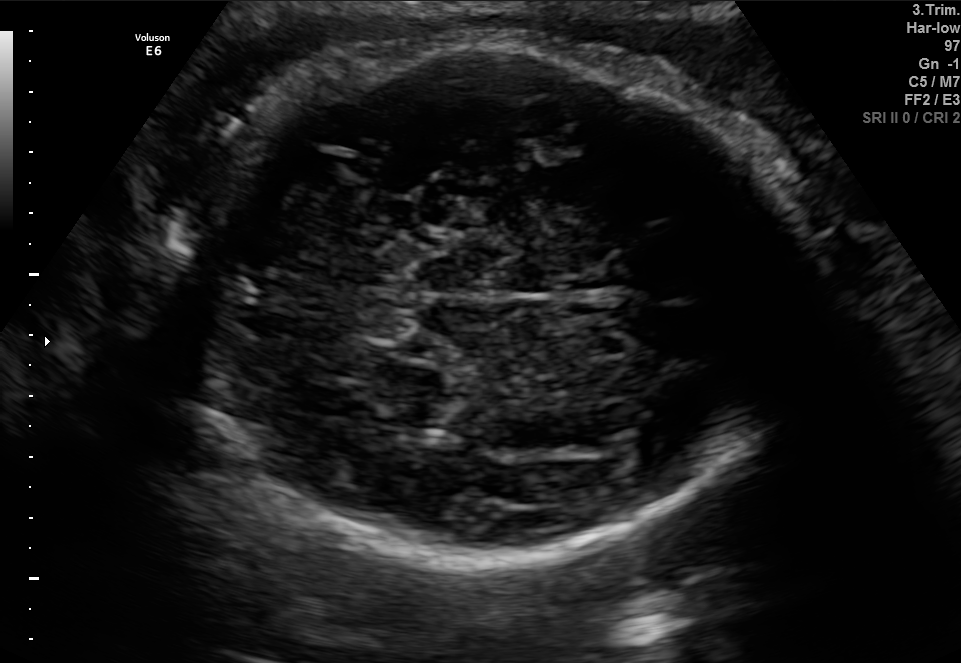
In this fetal brain, trans-cerebellum plane, give the bounding box of the fetal head.

[161,40,790,561]